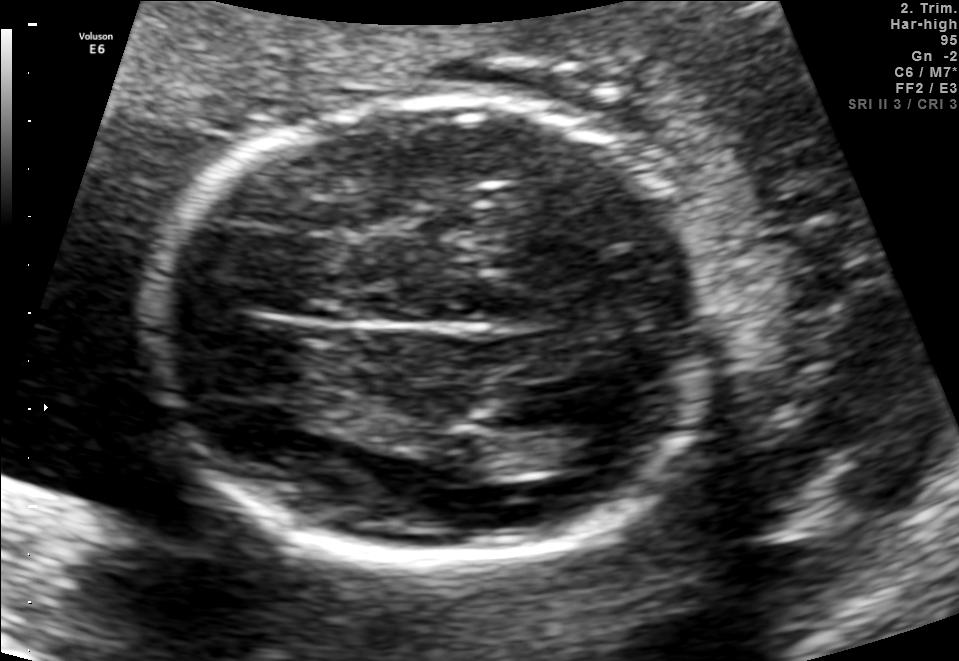
In this fetal brain, trans-thalamic plane, give the bounding box of the fetal head.

[152,97,711,560]